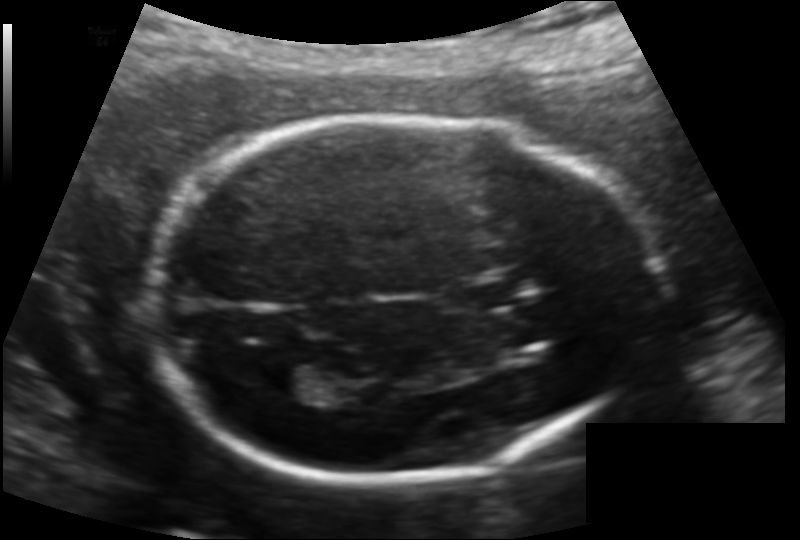
Fetal head ultrasound. Image width: 105.6 mm. Locate the cavum septum pellucidum.

CSP: [459,264,537,316]